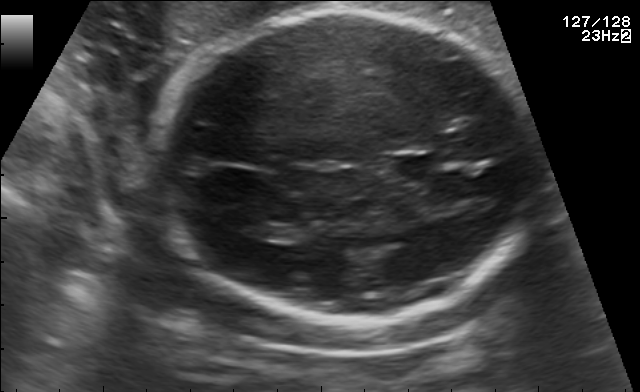
In this fetal brain, trans-thalamic plane, give the bounding box of the lateral ventricle.

[236,217,282,242]